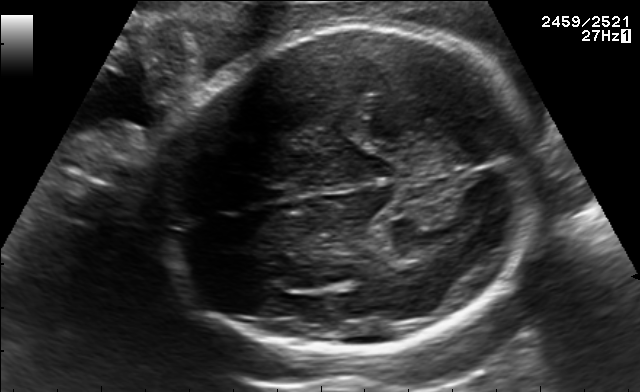
Identify the standard plane in this ultrasound image: fetal abdomen, fetal brain, fetal femur, fetal thorax, maternal cervix, or other. If it's fetal brain and one of the three standard brain planes (trans-thalamic, trans-cerebellum, trans-ventricular), name which.

Fetal brain (trans-thalamic plane)